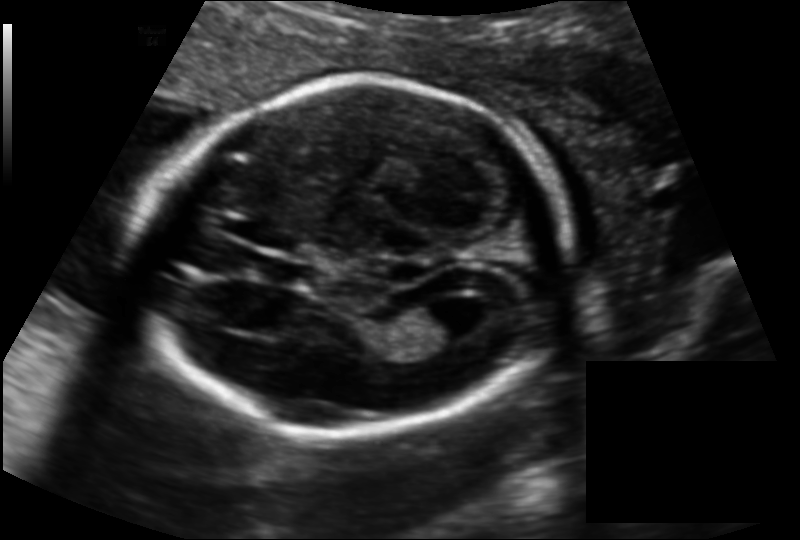
In this fetal head ultrasound, give the bounding box of the cavum septum pellucidum. Image width: 107.9 mm.

[257,252,312,290]